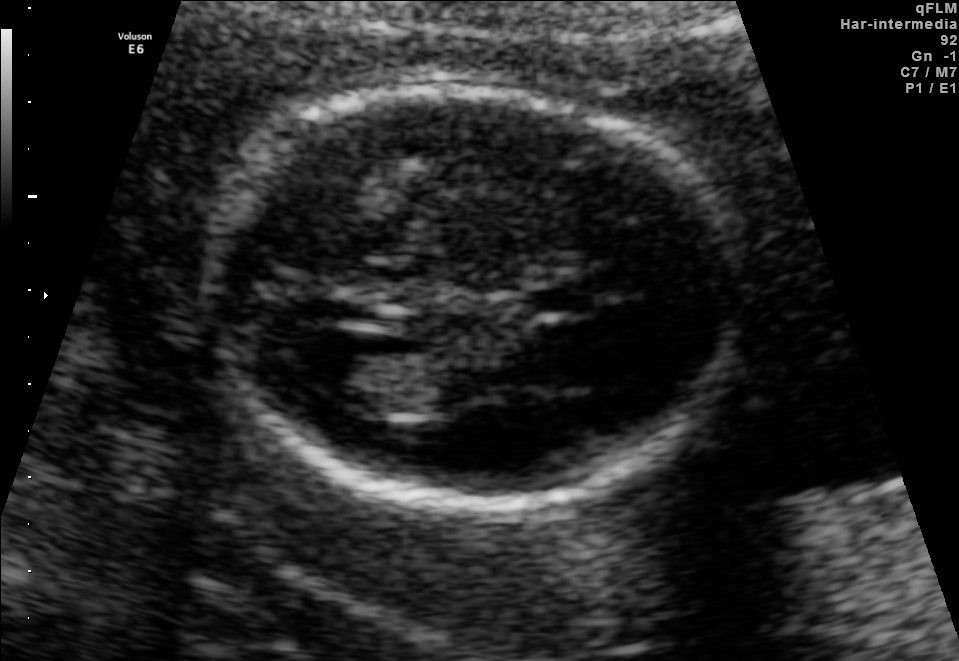
In this fetal brain, trans-ventricular plane, give the bounding box of the fetal head.

[183,78,772,515]